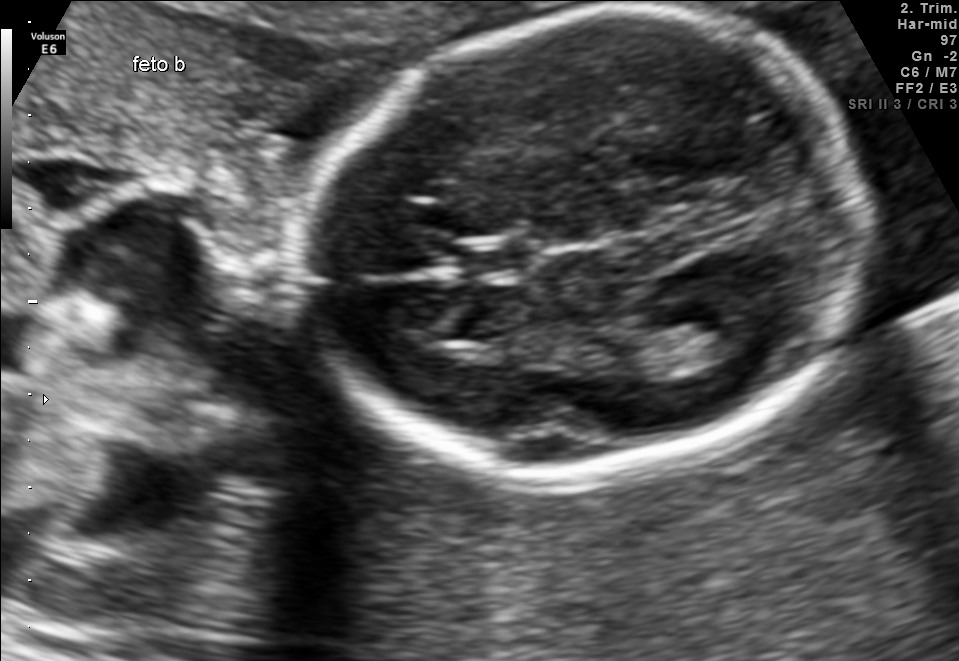
Fetal brain, trans-thalamic plane. Locate the cavum septum pellucidum.

CSP: [464,239,534,278]